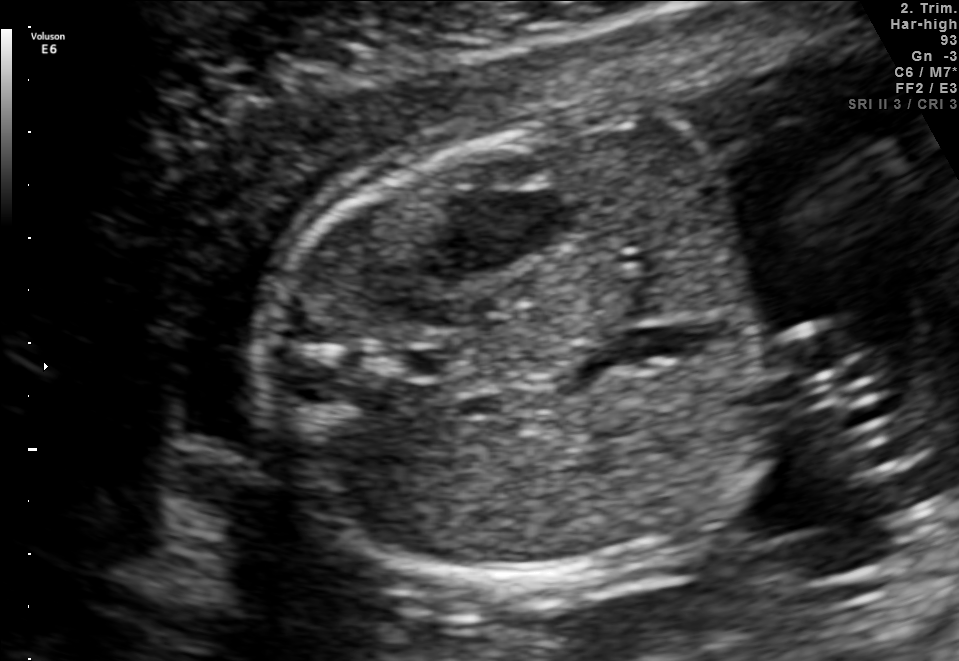
This is a 2D ultrasound frame. Does it show fetal abdomen, fetal brain, fetal femur, fetal thorax, maternal cervix, or other? If it's fetal brain and one of the three standard brain planes (trans-thalamic, trans-cerebellum, trans-ventricular), name which.

Fetal abdomen